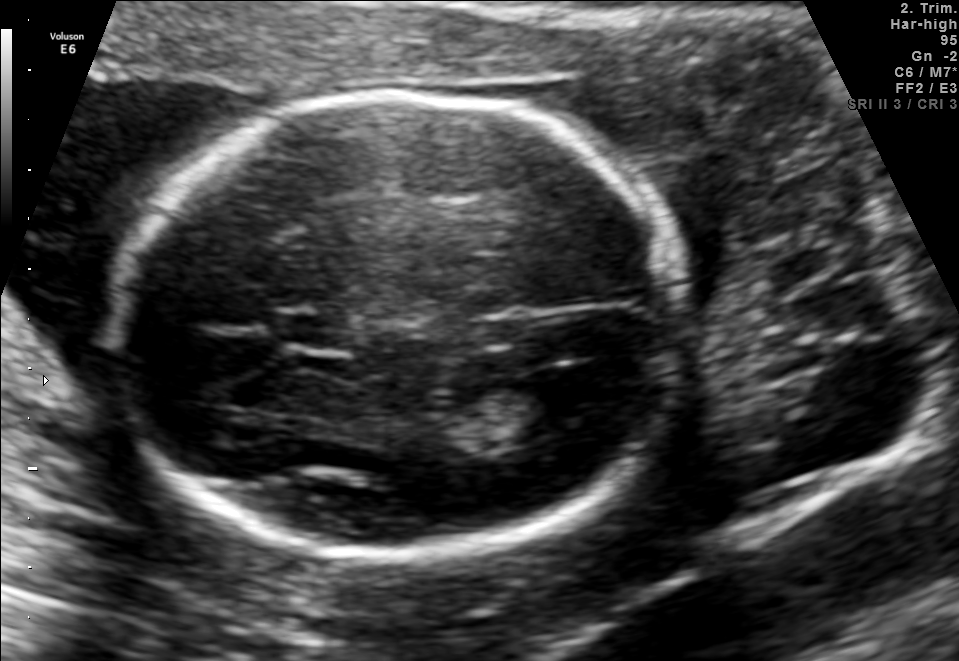
Fetal brain, trans-ventricular plane. Where is the cavum septum pellucidum?

CSP bounding box: [269,309,364,354]